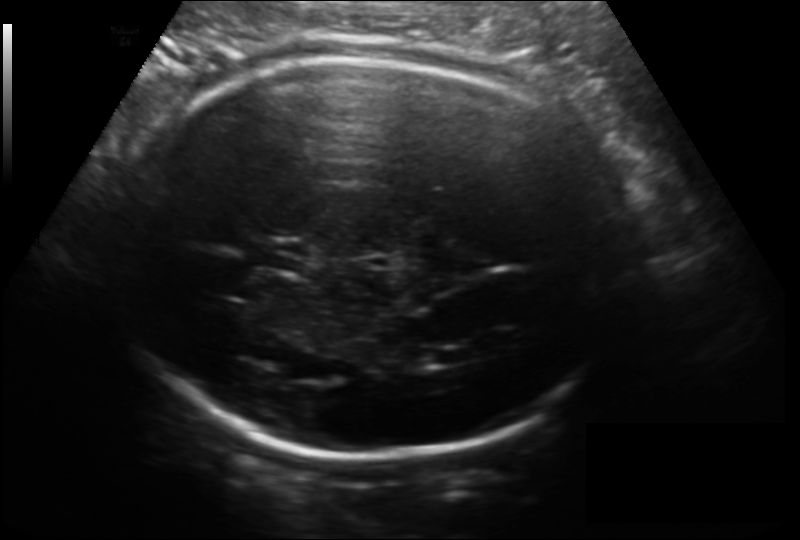
Fetal head ultrasound. Image width: 133.1 mm. Give [x1,y1,x2,y2] bounding boxes for each visible structure among: fetal head, CSP, LV.

Head: [109,59,629,457]